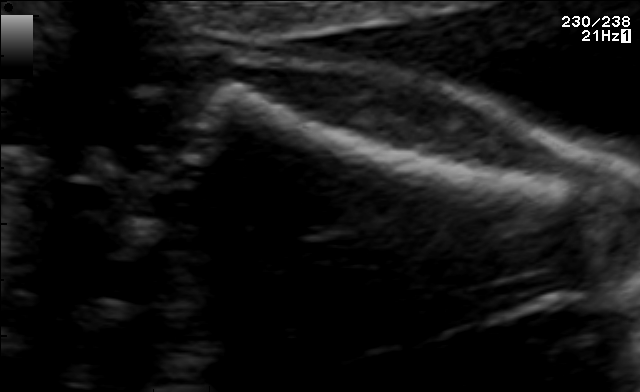
This is a 2D ultrasound frame. Does it show fetal abdomen, fetal brain, fetal femur, fetal thorax, maternal cervix, or other? If it's fetal brain and one of the three standard brain planes (trans-thalamic, trans-cerebellum, trans-ventricular), name which.

Fetal femur